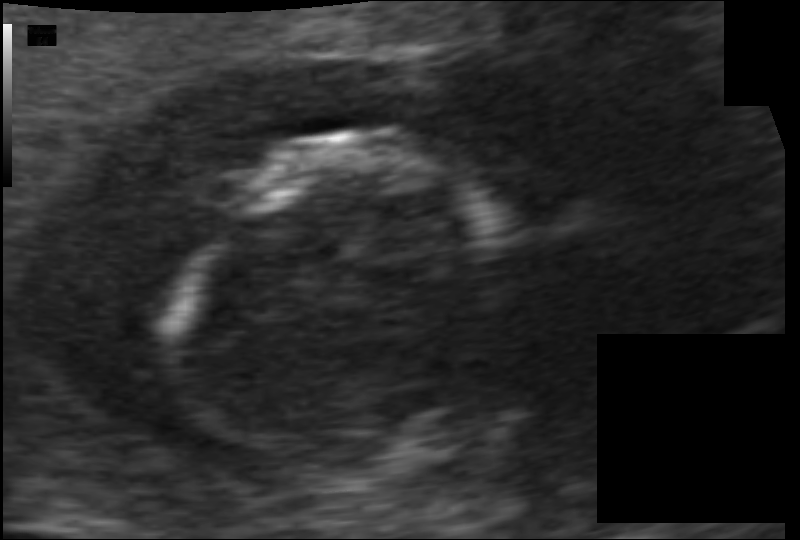
Estimate the fetal head circumference from this 2D ultrasound.

Head circumference: 77.8 mm (image width 55.9 mm).